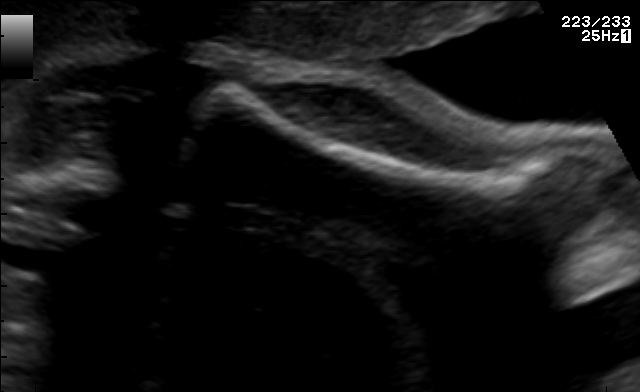
This is a 2D ultrasound frame. Does it show fetal abdomen, fetal brain, fetal femur, fetal thorax, maternal cervix, or other? If it's fetal brain and one of the three standard brain planes (trans-thalamic, trans-cerebellum, trans-ventricular), name which.

Fetal femur